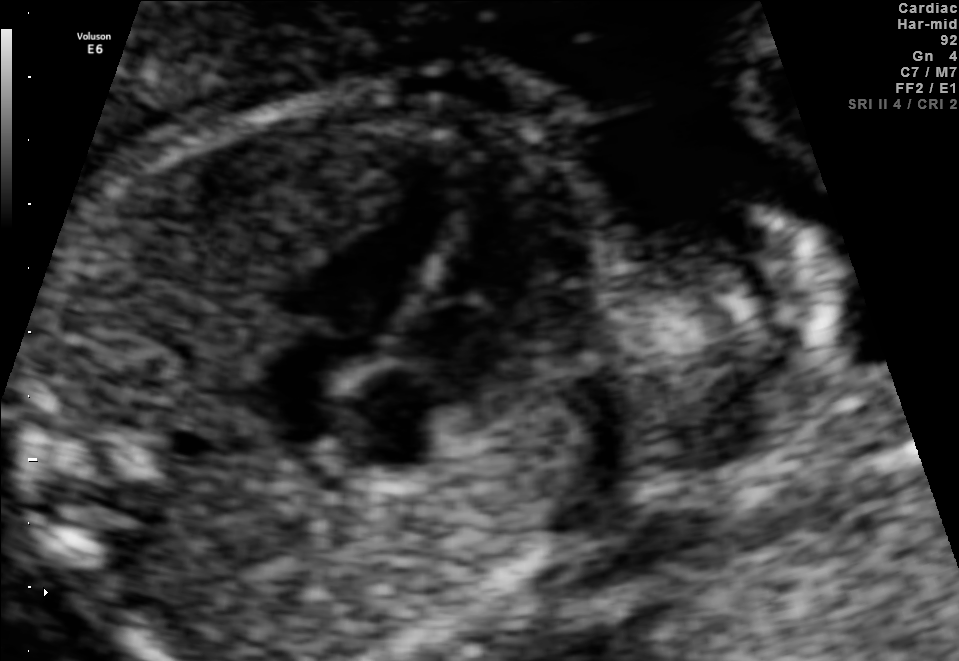
Identify the standard plane in this ultrasound image: fetal abdomen, fetal brain, fetal femur, fetal thorax, maternal cervix, or other. If it's fetal brain and one of the three standard brain planes (trans-thalamic, trans-cerebellum, trans-ventricular), name which.

Fetal thorax